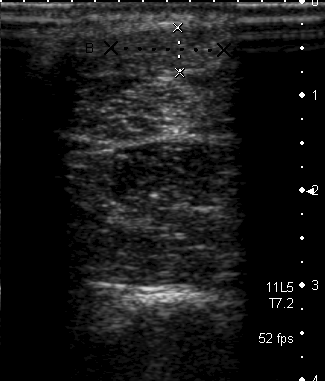
Identify the standard plane in this ultrasound image: fetal abdomen, fetal brain, fetal femur, fetal thorax, maternal cervix, or other. If it's fetal brain and one of the three standard brain planes (trans-thalamic, trans-cerebellum, trans-ventricular), name which.

Other